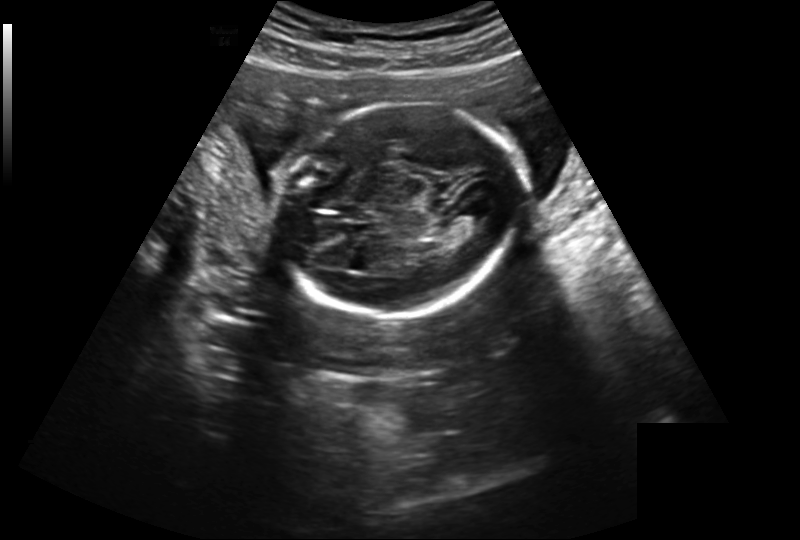
In this fetal head ultrasound, give the bounding box of the lateral ventricle. Image width: 191.4 mm.

[457,199,490,231]